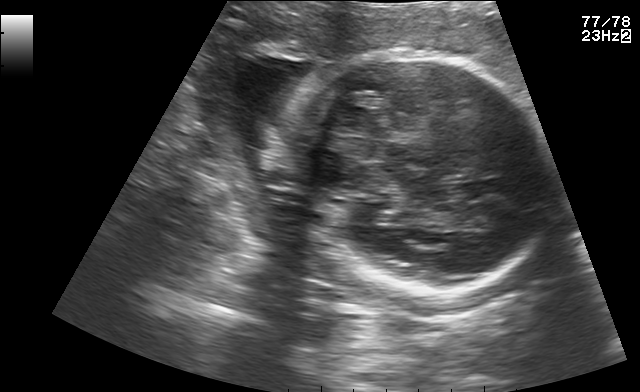
Fetal brain, trans-thalamic plane. Locate the fetal head and, if visible, the cavum septum pellucidum (CSP) and lateral ventricle (LV). Give bounding boxes as [x1,y1,x2,y2].

Head: [290,46,550,293]